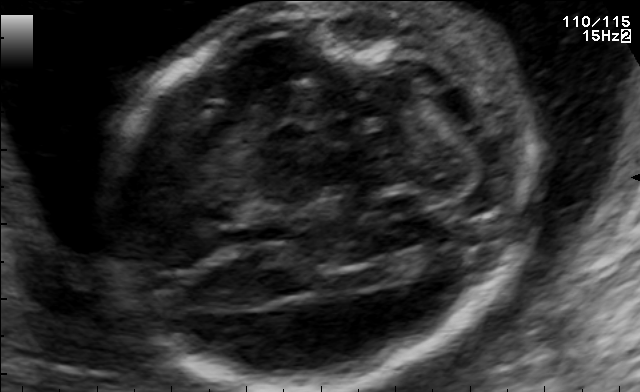
Fetal brain, trans-cerebellum plane. Locate the fetal head and, if visible, the cavum septum pellucidum (CSP) and lateral ventricle (LV). Give bounding boxes as [x1,y1,x2,y2].

Head: [105,4,521,391]